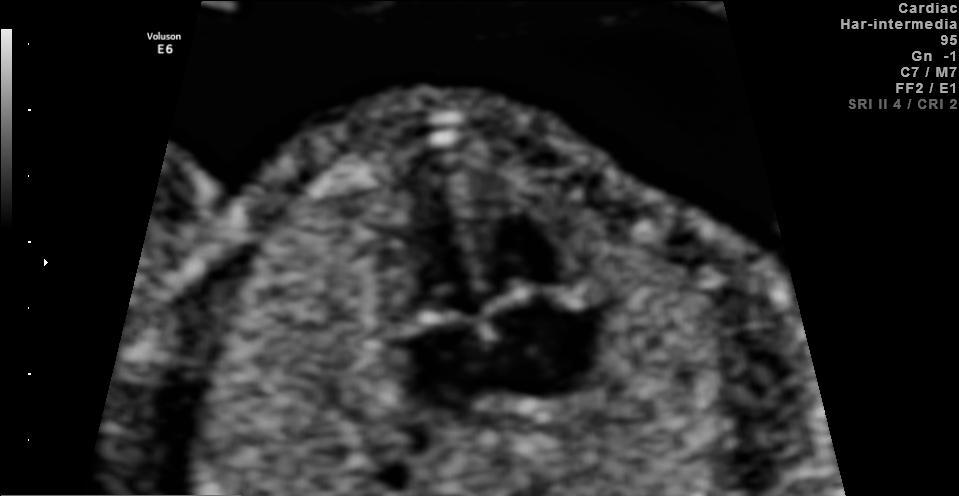
Classify this ultrasound image as one of these — fetal abdomen, fetal brain, fetal femur, fetal thorax, maternal cervix, or other. If it's fetal brain and one of the three standard brain planes (trans-thalamic, trans-cerebellum, trans-ventricular), name which.

Fetal thorax